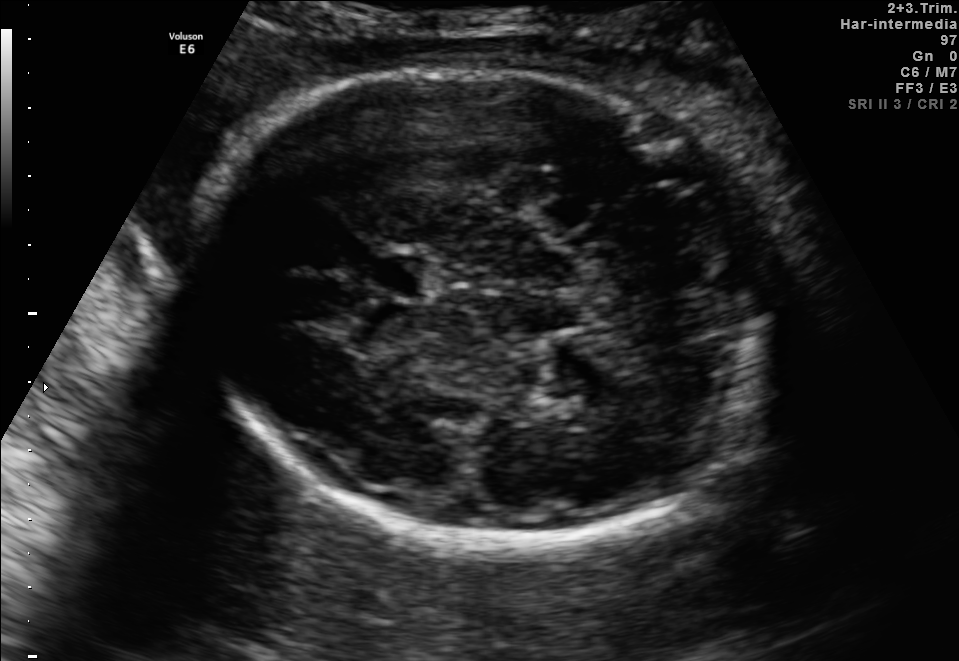
Fetal brain, trans-thalamic plane. Locate the fetal head.

Head: [185,67,770,552]